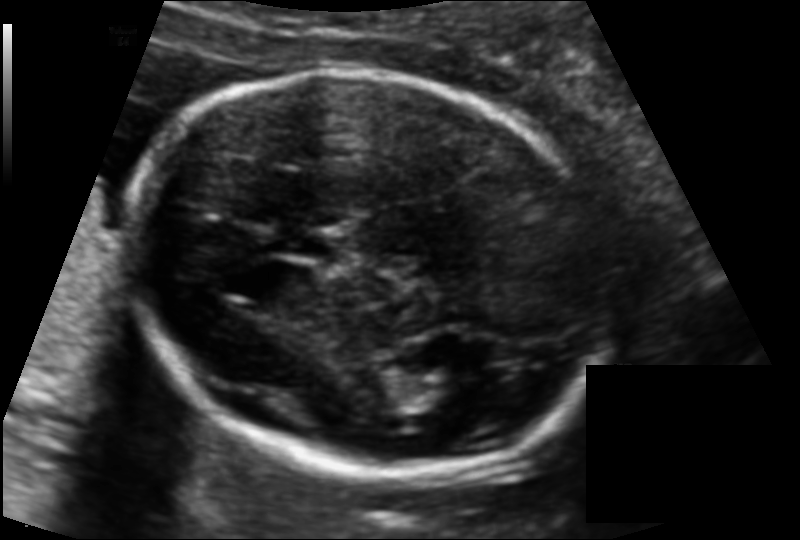
Fetal head ultrasound. Image width: 93.1 mm. Locate the cavum septum pellucidum.

CSP: [275,221,350,270]